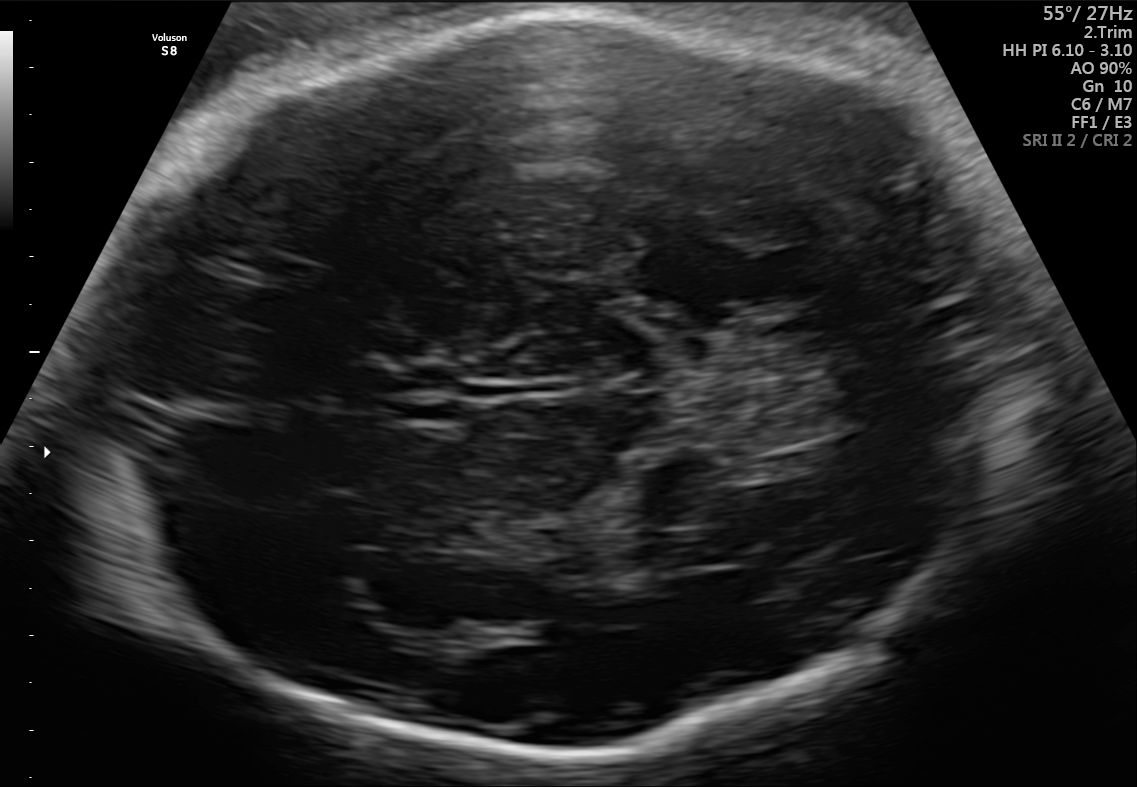
Fetal brain, trans-thalamic plane. Give [x1,y1,x2,y2] bounding boxes for each visible structure among: fetal head, CSP, LV.

Head: [91,17,1005,758]